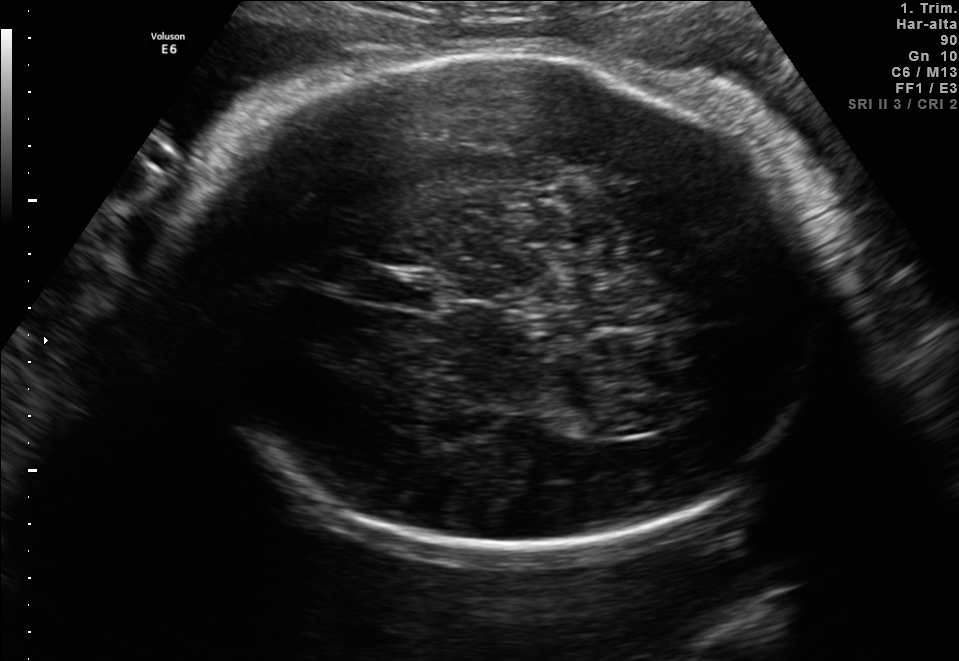
In this fetal brain, trans-thalamic plane, give the bounding box of the fetal head.

[189,46,816,545]